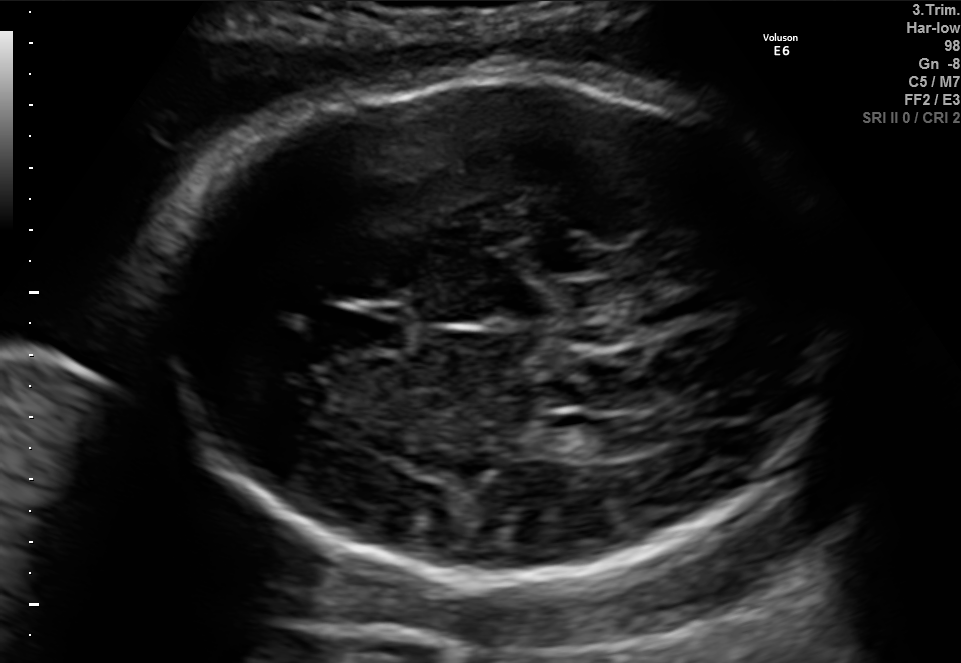
In this fetal brain, trans-ventricular plane, give bounding boxes for the head outline, cavum septum pellucidum (CSP), and lateral ventricle (LV), where visible.

Head: [140,62,855,589]
CSP: [322,302,416,357]
Lateral ventricle: [588,407,677,460]